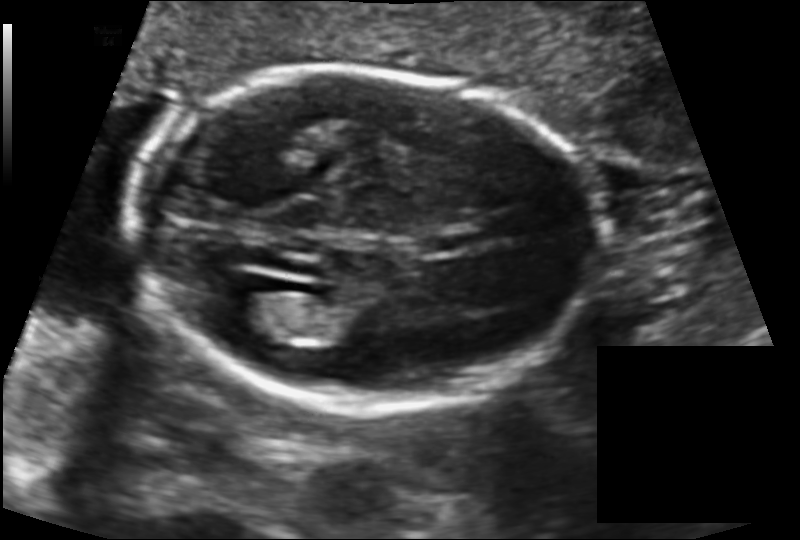
Estimate the fetal head circumference from this 2D ultrasound. Image width: 105.0 mm.

Head circumference: 174.8 mm.